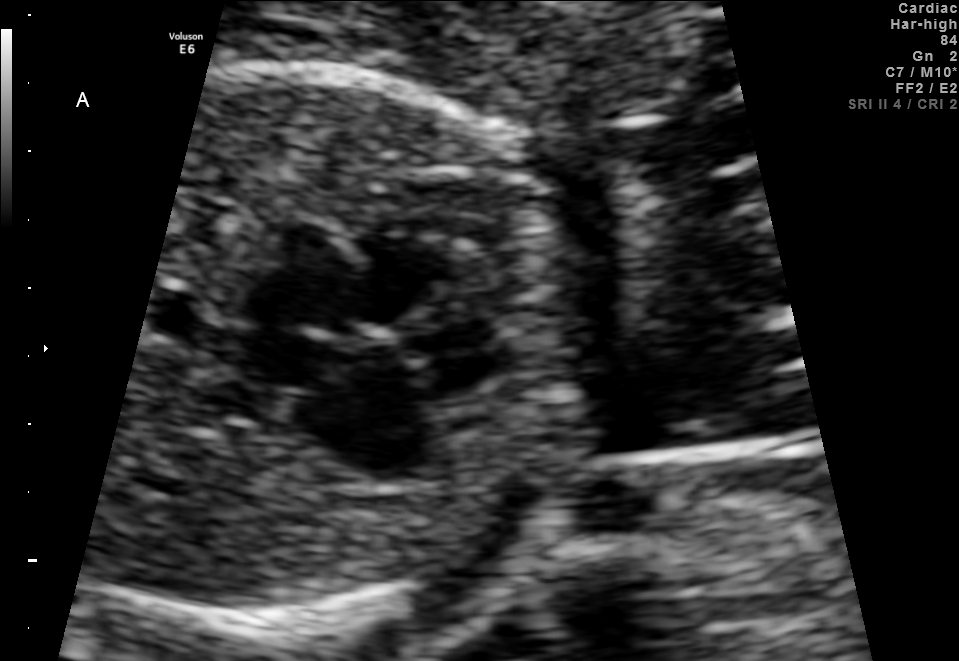
This is a 2D ultrasound frame. Does it show fetal abdomen, fetal brain, fetal femur, fetal thorax, maternal cervix, or other? If it's fetal brain and one of the three standard brain planes (trans-thalamic, trans-cerebellum, trans-ventricular), name which.

Fetal thorax